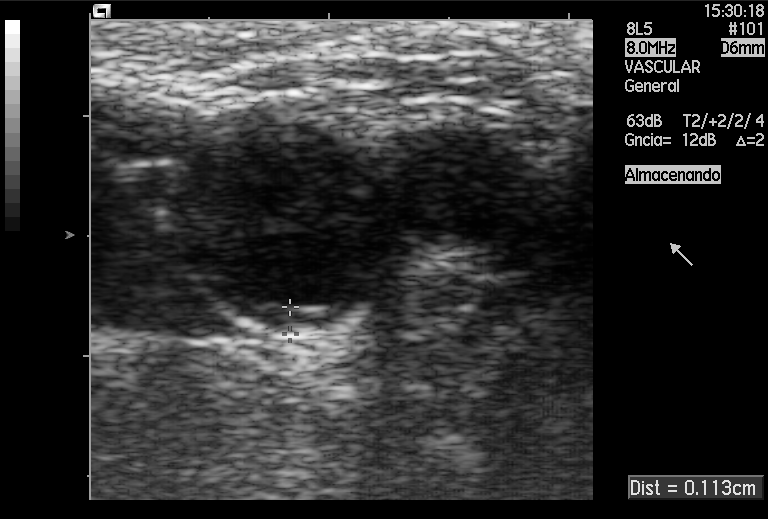
Which standard ultrasound plane is shown: fetal abdomen, fetal brain, fetal femur, fetal thorax, maternal cervix, or other? If it's fetal brain and one of the three standard brain planes (trans-thalamic, trans-cerebellum, trans-ventricular), name which.

Other